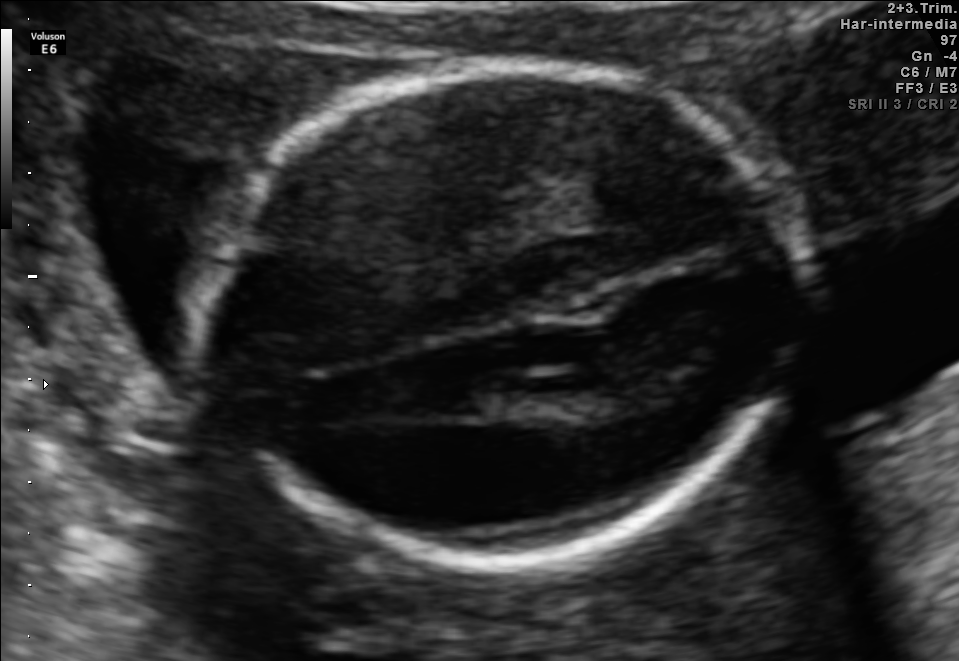
Fetal brain, trans-thalamic plane. Where is the fetal head?

Head bounding box: [207,61,794,568]